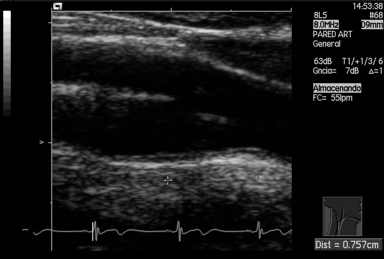
Identify the standard plane in this ultrasound image: fetal abdomen, fetal brain, fetal femur, fetal thorax, maternal cervix, or other. If it's fetal brain and one of the three standard brain planes (trans-thalamic, trans-cerebellum, trans-ventricular), name which.

Other